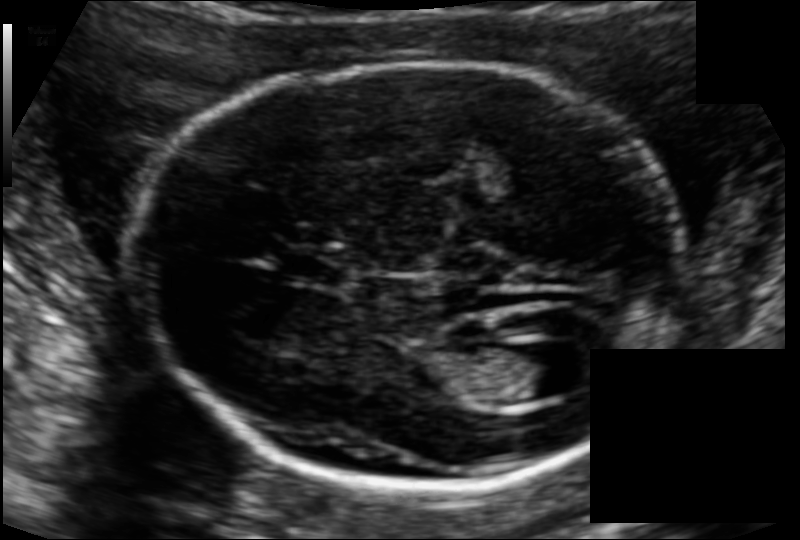
From this fetal ultrasound, estimate the head circumference (image width 88.5 mm).

Head circumference: 175.2 mm.